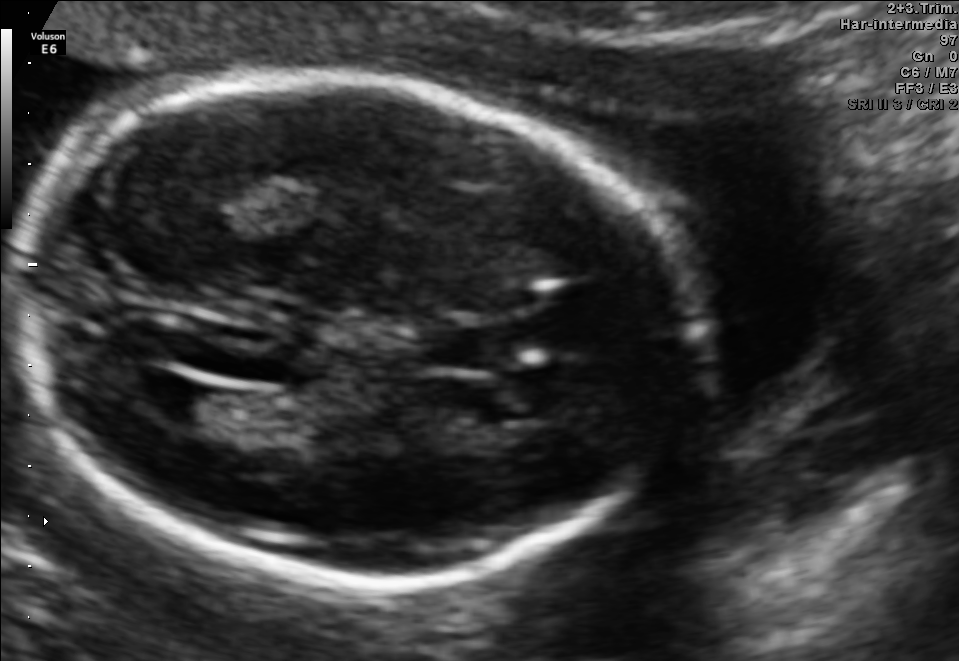
Fetal brain, trans-ventricular plane. Give [x1,y1,x2,y2] bounding boxes for each visible structure among: fetal head, CSP, LV.

Head: [10,65,719,596]
CSP: [429,329,499,368]
Lateral ventricle: [134,367,218,431]